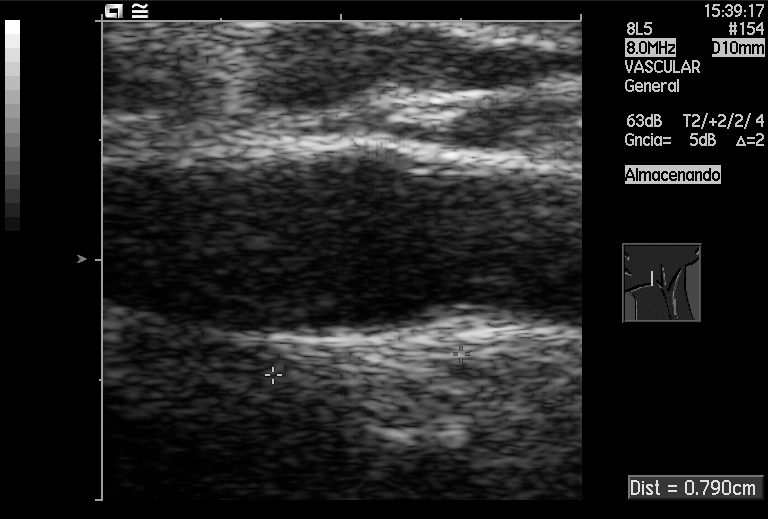
Identify the standard plane in this ultrasound image: fetal abdomen, fetal brain, fetal femur, fetal thorax, maternal cervix, or other. If it's fetal brain and one of the three standard brain planes (trans-thalamic, trans-cerebellum, trans-ventricular), name which.

Other